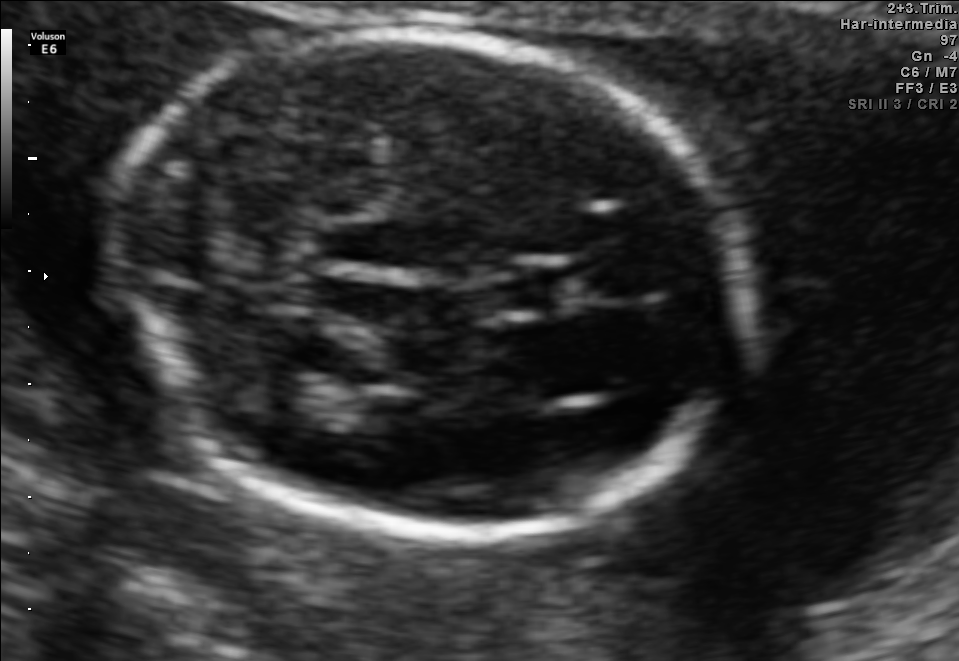
In this fetal brain, trans-thalamic plane, give the bounding box of the fetal head.

[106,32,755,535]